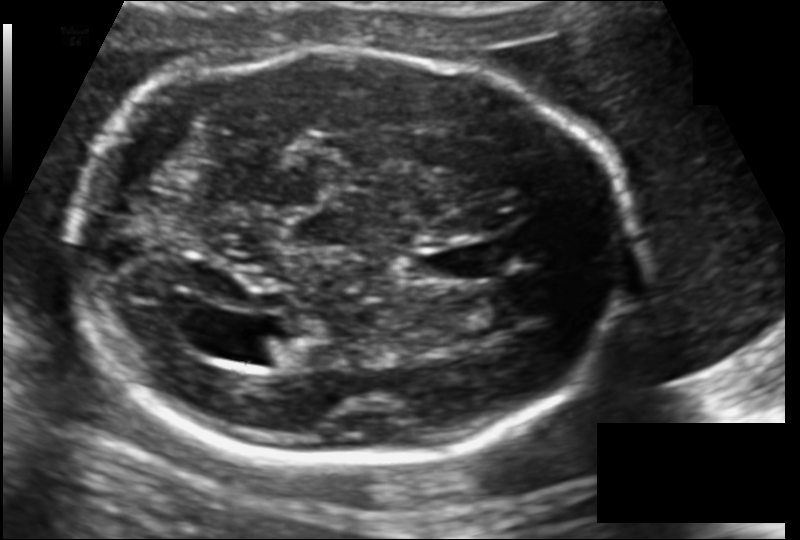
Fetal head ultrasound. Image width: 110.0 mm. Locate the lateral ventricle.

Lateral ventricle: [240,328,306,372]